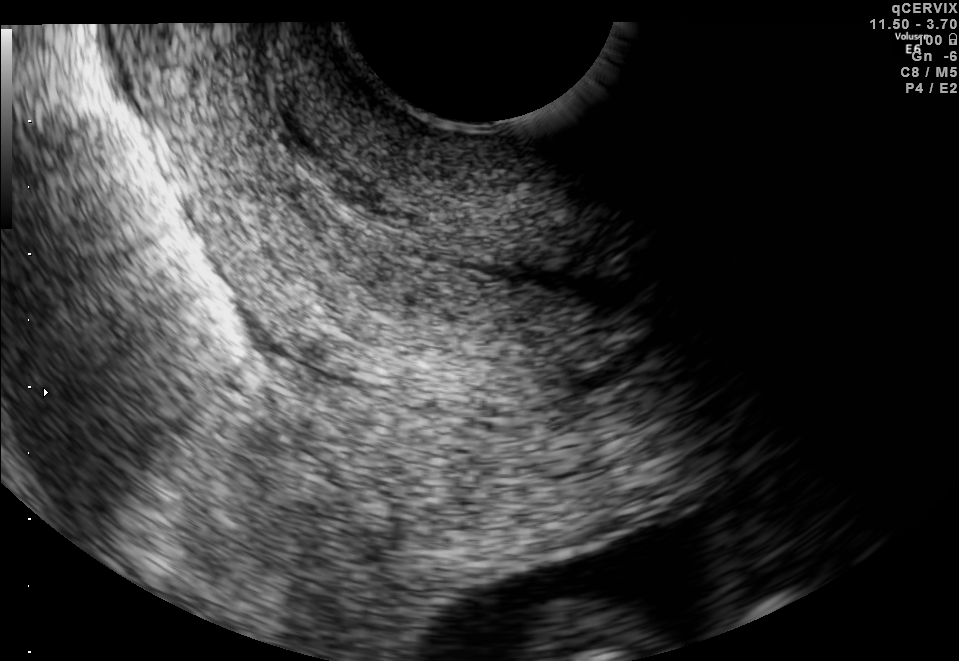
Which standard ultrasound plane is shown: fetal abdomen, fetal brain, fetal femur, fetal thorax, maternal cervix, or other? If it's fetal brain and one of the three standard brain planes (trans-thalamic, trans-cerebellum, trans-ventricular), name which.

Maternal cervix